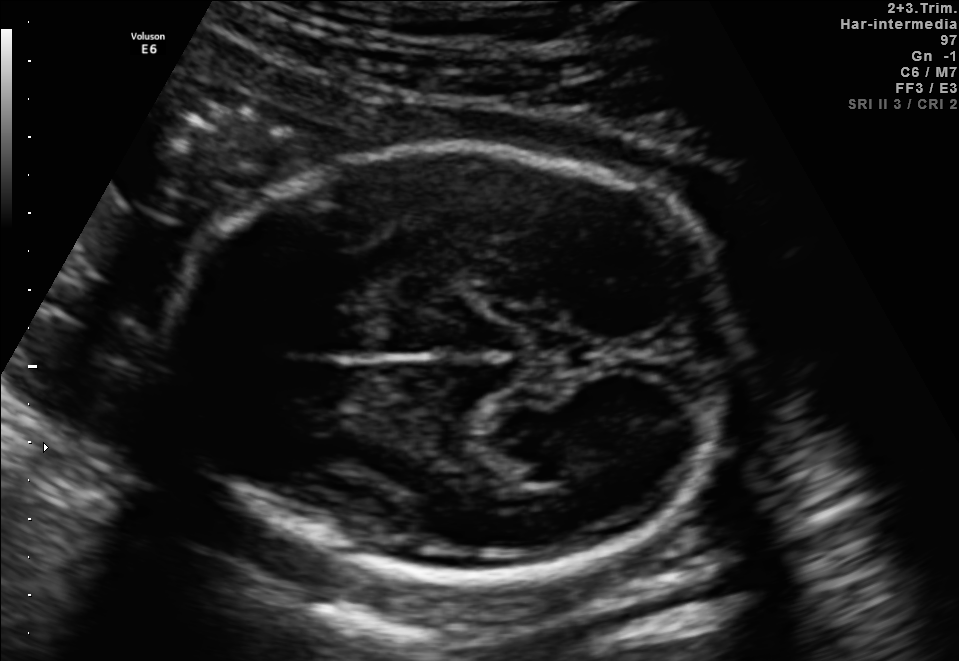
Fetal brain, trans-thalamic plane. Locate the fetal head.

Head: [166,144,733,579]